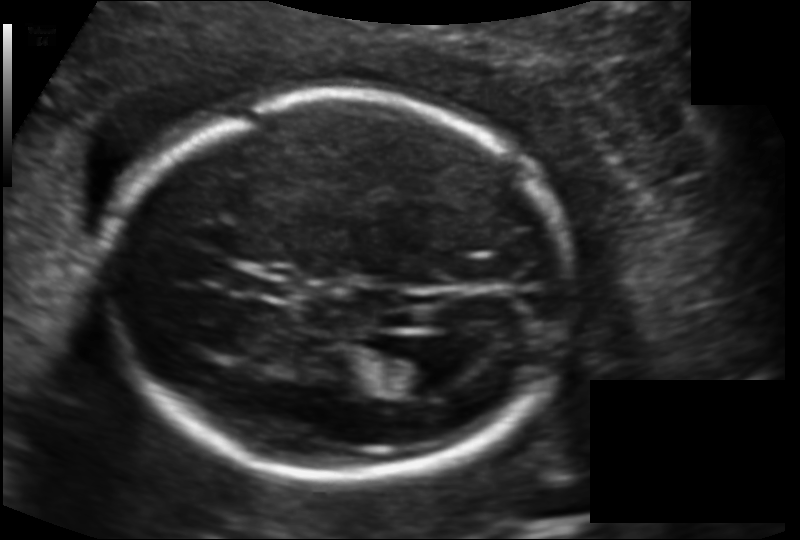
Fetal head ultrasound. Image width: 107.3 mm. Where is the cavum septum pellucidum?

CSP bounding box: [234,268,289,302]